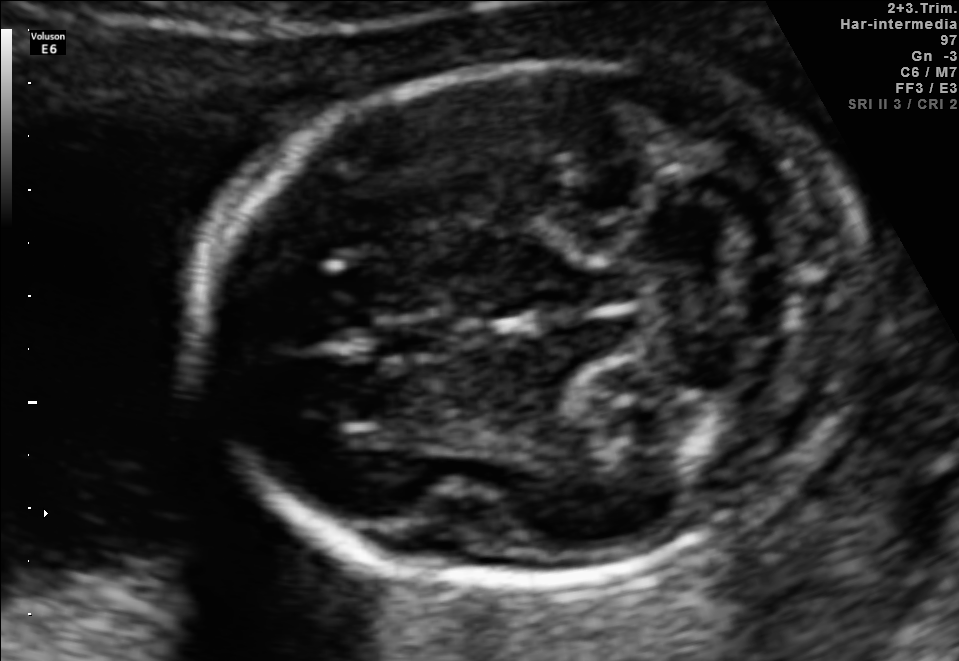
Fetal brain, trans-cerebellum plane. Where is the cavum septum pellucidum?

CSP bounding box: [372,310,451,363]